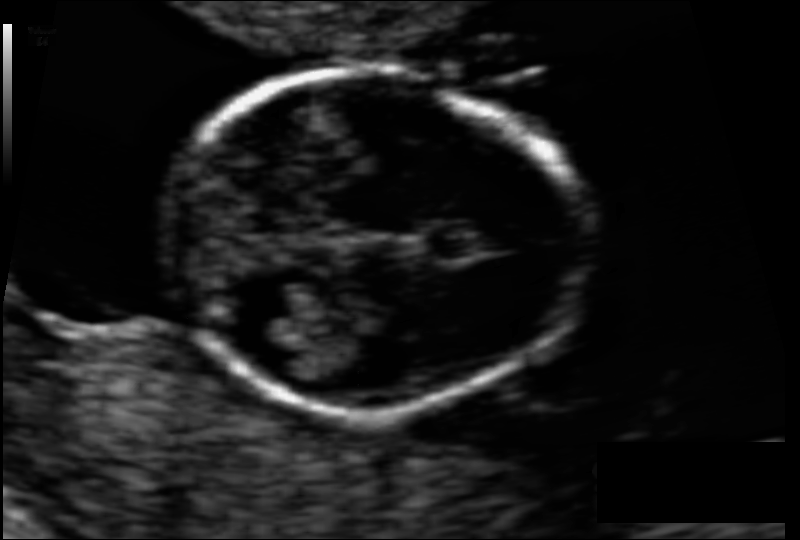
Fetal head ultrasound. Image width: 52.1 mm. Where is the fetal head?

Head bounding box: [163,73,586,413]